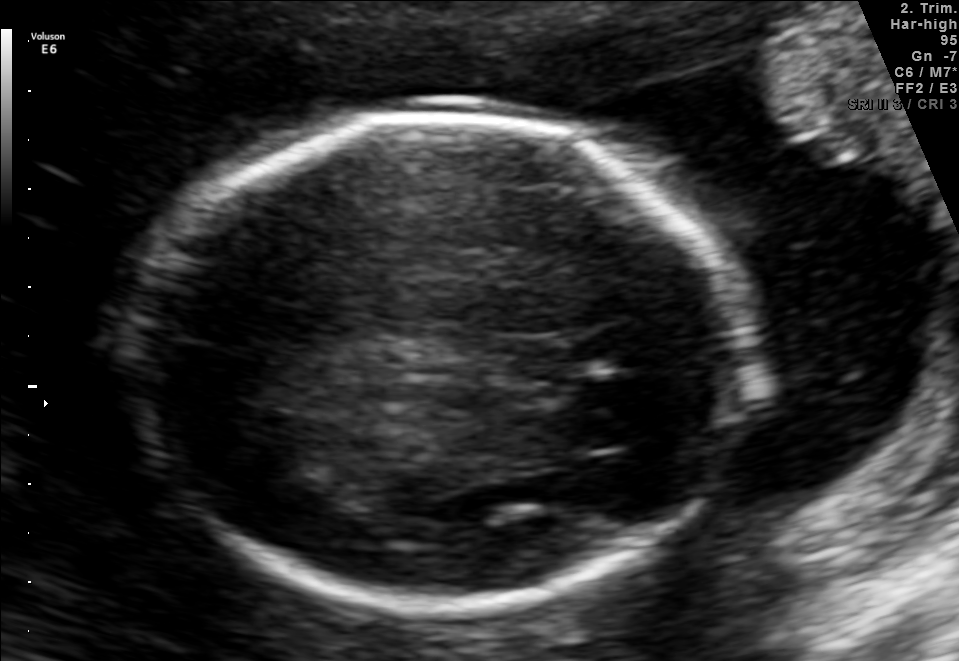
Fetal brain, trans-thalamic plane. Where is the fetal head?

Head bounding box: [142,116,749,597]